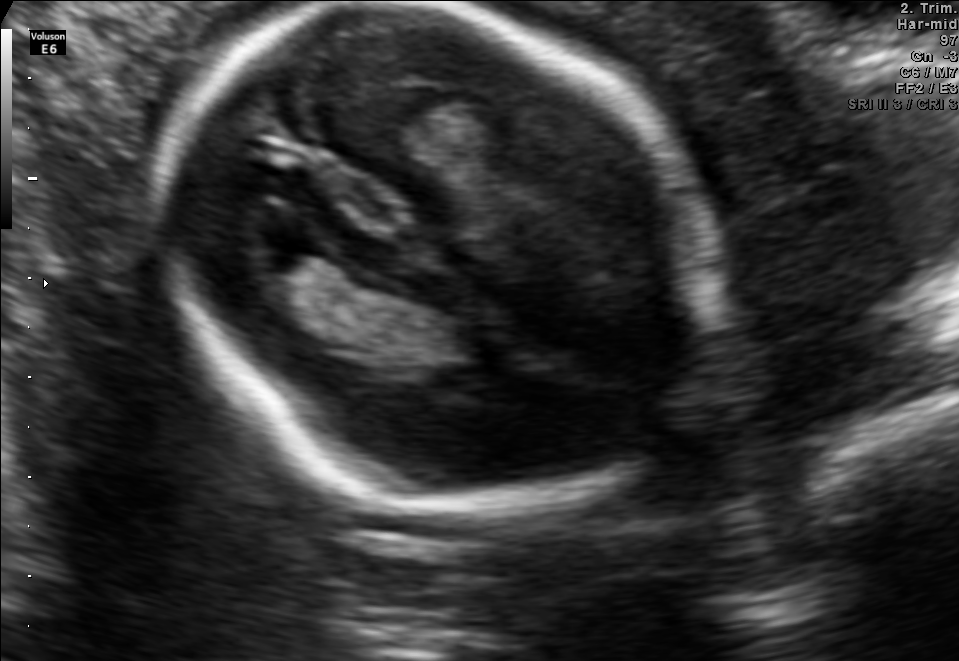
In this fetal brain, trans-thalamic plane, give bounding boxes for the head outline, cavum septum pellucidum (CSP), and lateral ventricle (LV), where visible.

Head: [159,3,720,502]
Lateral ventricle: [219,183,332,297]